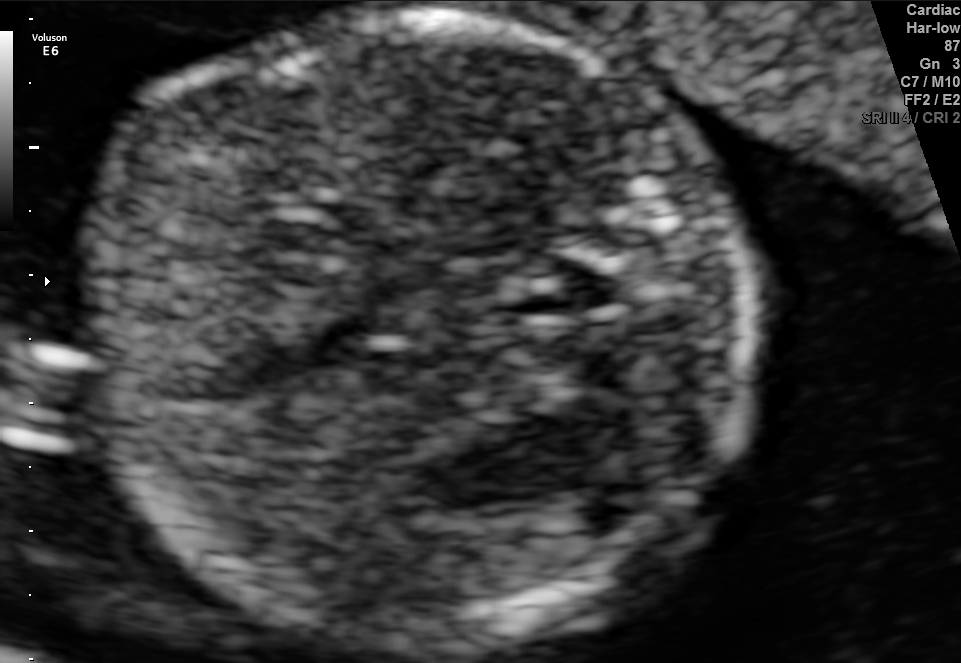
Identify the standard plane in this ultrasound image: fetal abdomen, fetal brain, fetal femur, fetal thorax, maternal cervix, or other. If it's fetal brain and one of the three standard brain planes (trans-thalamic, trans-cerebellum, trans-ventricular), name which.

Fetal abdomen